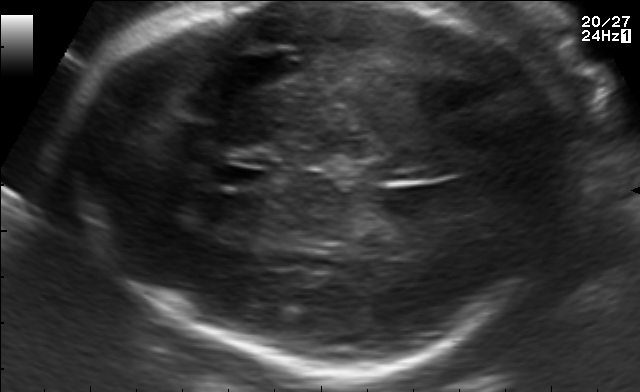
Classify this ultrasound image as one of these — fetal abdomen, fetal brain, fetal femur, fetal thorax, maternal cervix, or other. If it's fetal brain and one of the three standard brain planes (trans-thalamic, trans-cerebellum, trans-ventricular), name which.

Fetal brain (trans-thalamic plane)